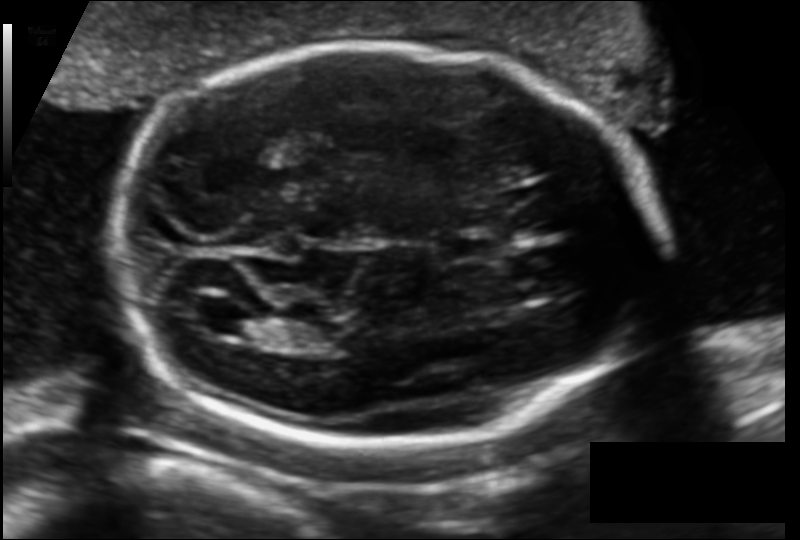
From this fetal ultrasound, estimate the head circumference (image width 103.4 mm).

Head circumference: 198.6 mm.